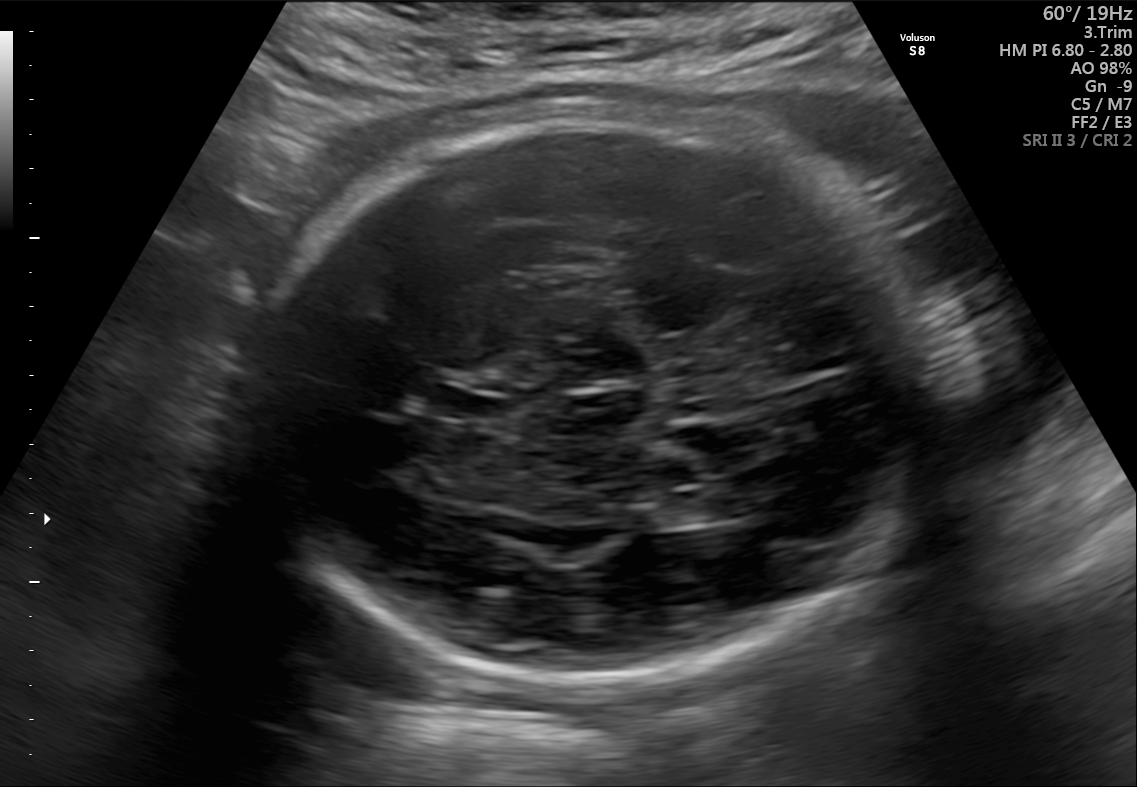
Fetal brain, trans-ventricular plane. Locate the fetal head.

Head: [248,104,937,700]